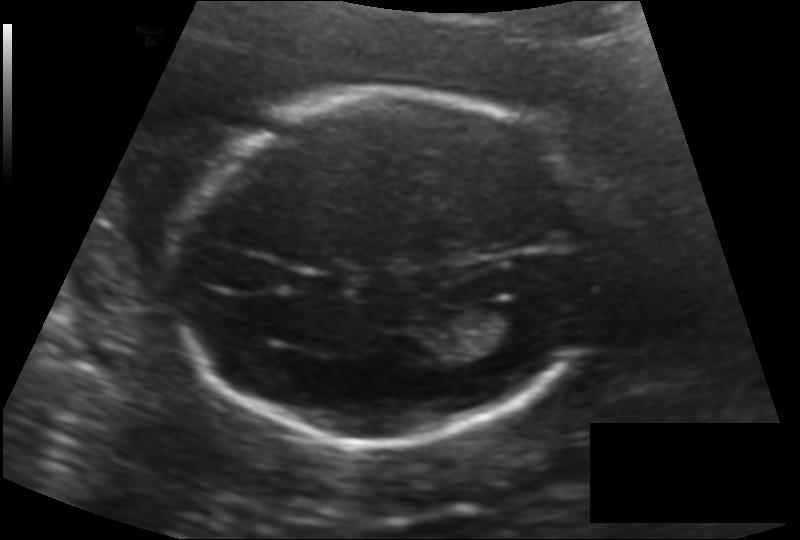
Fetal head ultrasound. Image width: 112.2 mm. Where is the cavum septum pellucidum?

CSP bounding box: [295,273,347,295]